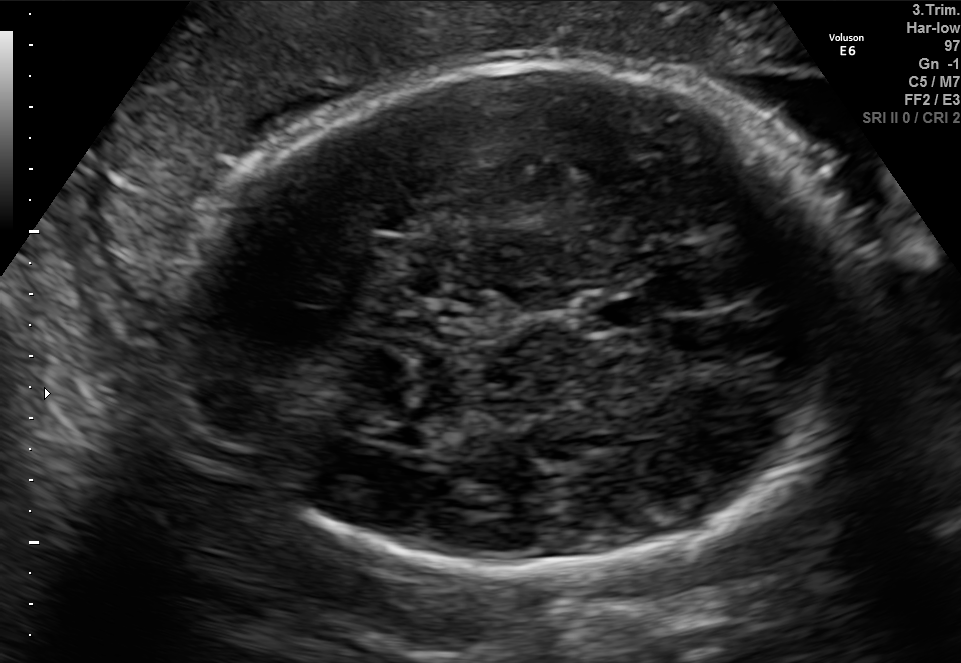
Fetal brain, trans-thalamic plane. Locate the lateral ventricle.

Lateral ventricle: [344,407,432,450]